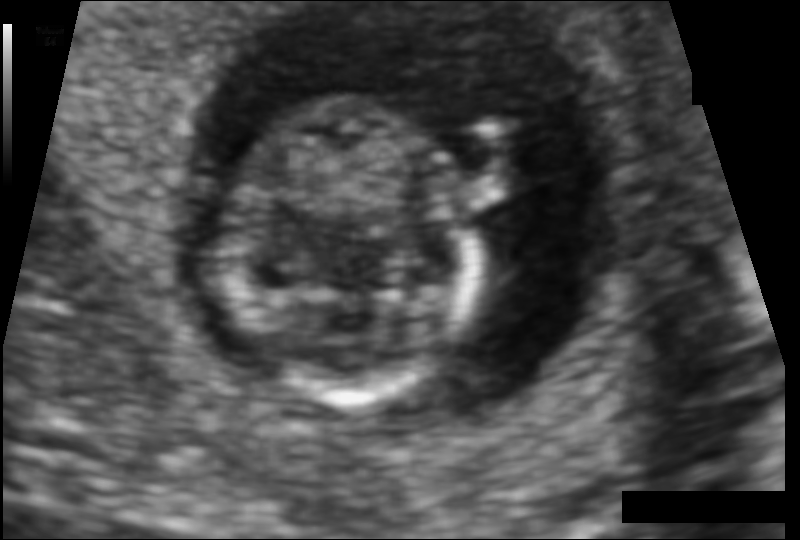
In this fetal head ultrasound, give bounding boxes for the head outline, cavum septum pellucidum (CSP), and lateral ventricle (LV), where visible. Image width: 63.9 mm.

Head: [221,98,475,401]